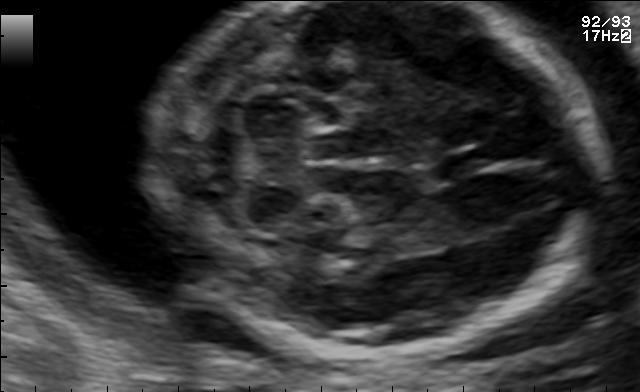
In this fetal brain, trans-cerebellum plane, give the bounding box of the fetal head.

[153,2,601,355]